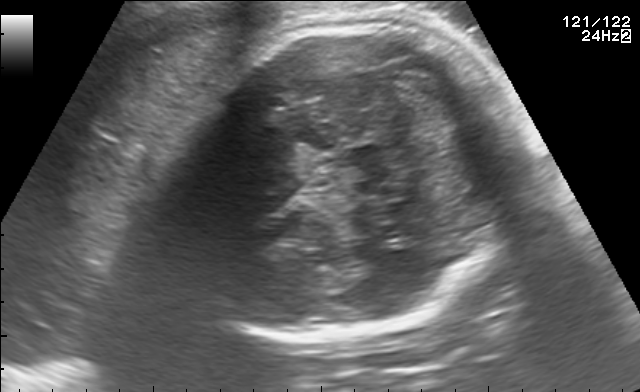
This is a 2D ultrasound frame. Does it show fetal abdomen, fetal brain, fetal femur, fetal thorax, maternal cervix, or other? If it's fetal brain and one of the three standard brain planes (trans-thalamic, trans-cerebellum, trans-ventricular), name which.

Fetal brain